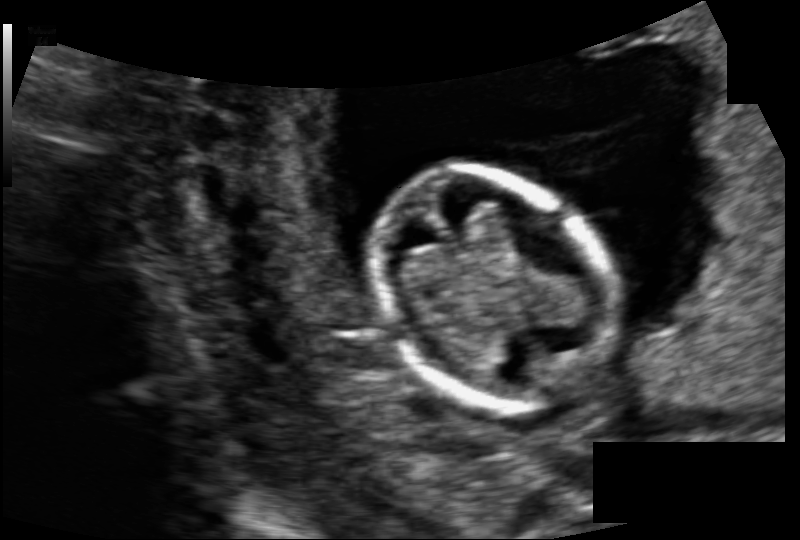
In this fetal head ultrasound, give bounding boxes for the head outline, cavum septum pellucidum (CSP), and lateral ventricle (LV), where visible. Image width: 83.3 mm.

Head: [373,167,607,410]